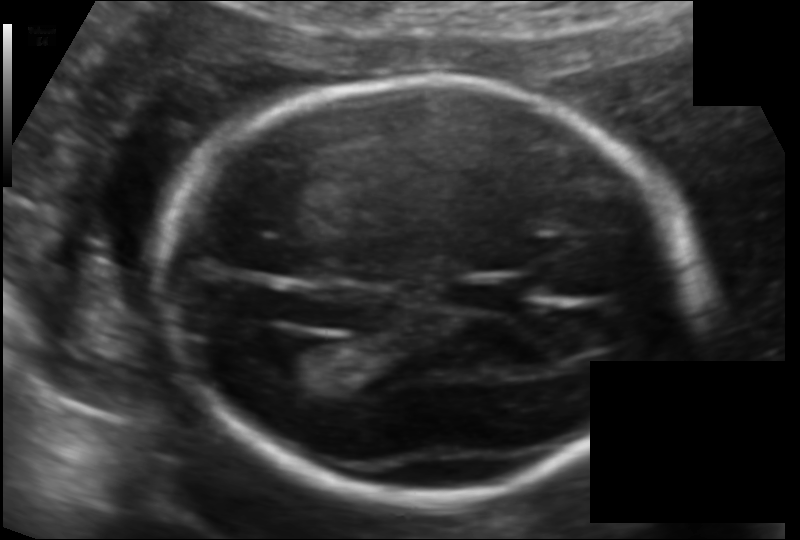
Estimate the fetal head circumference from this 2D ultrasound. Image width: 94.6 mm.

Head circumference: 181.9 mm.